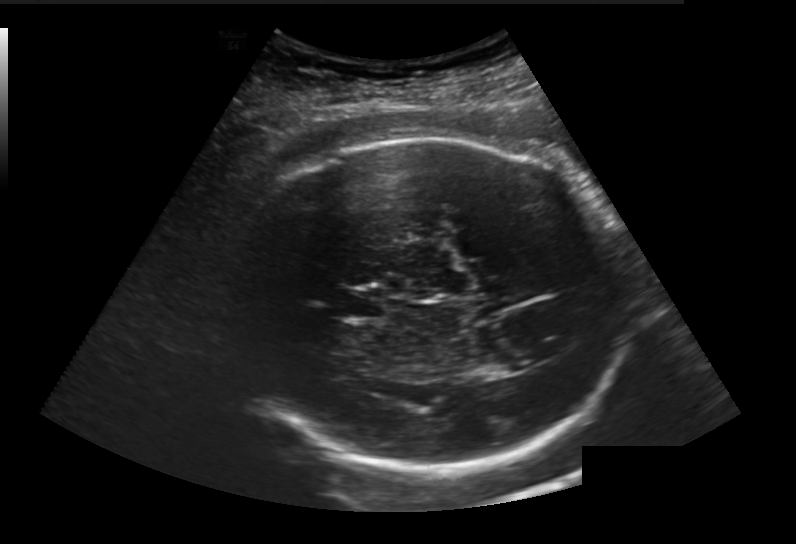
Fetal head ultrasound. Image width: 187.6 mm. Locate the cavum septum pellucidum.

CSP: [338,288,384,318]